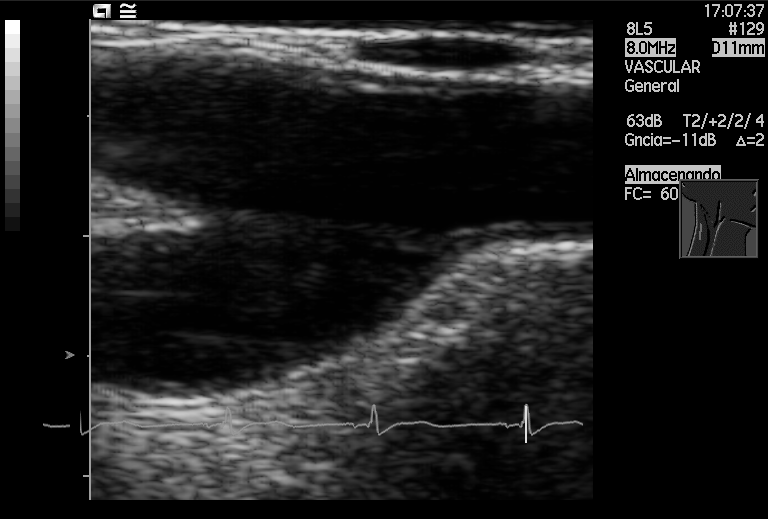
Which standard ultrasound plane is shown: fetal abdomen, fetal brain, fetal femur, fetal thorax, maternal cervix, or other? If it's fetal brain and one of the three standard brain planes (trans-thalamic, trans-cerebellum, trans-ventricular), name which.

Other